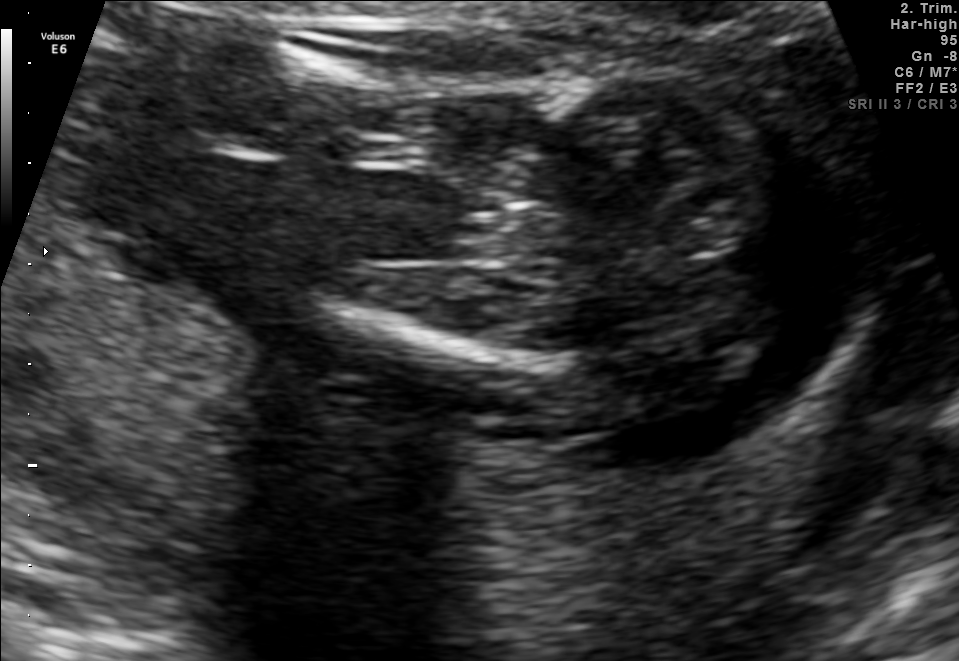
Classify this ultrasound image as one of these — fetal abdomen, fetal brain, fetal femur, fetal thorax, maternal cervix, or other. If it's fetal brain and one of the three standard brain planes (trans-thalamic, trans-cerebellum, trans-ventricular), name which.

Fetal femur